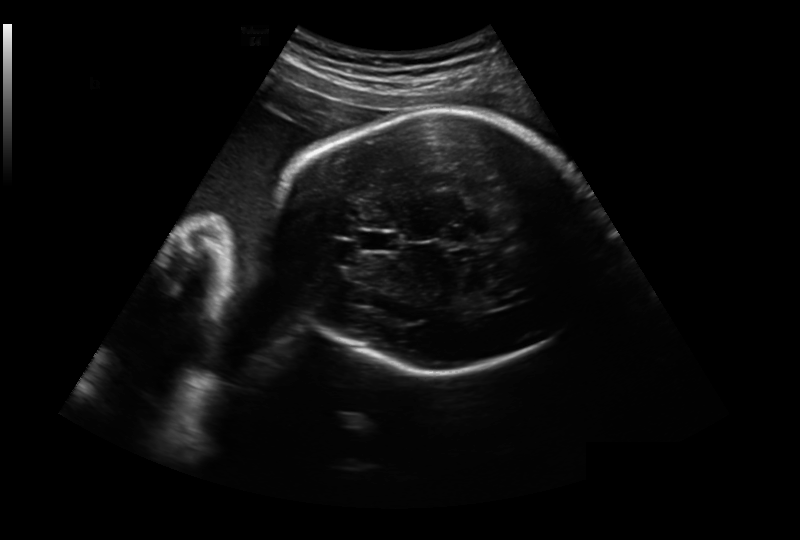
Estimate the fetal head circumference from this 2D ultrasound. Image width: 224.7 mm.

Head circumference: 264.6 mm.